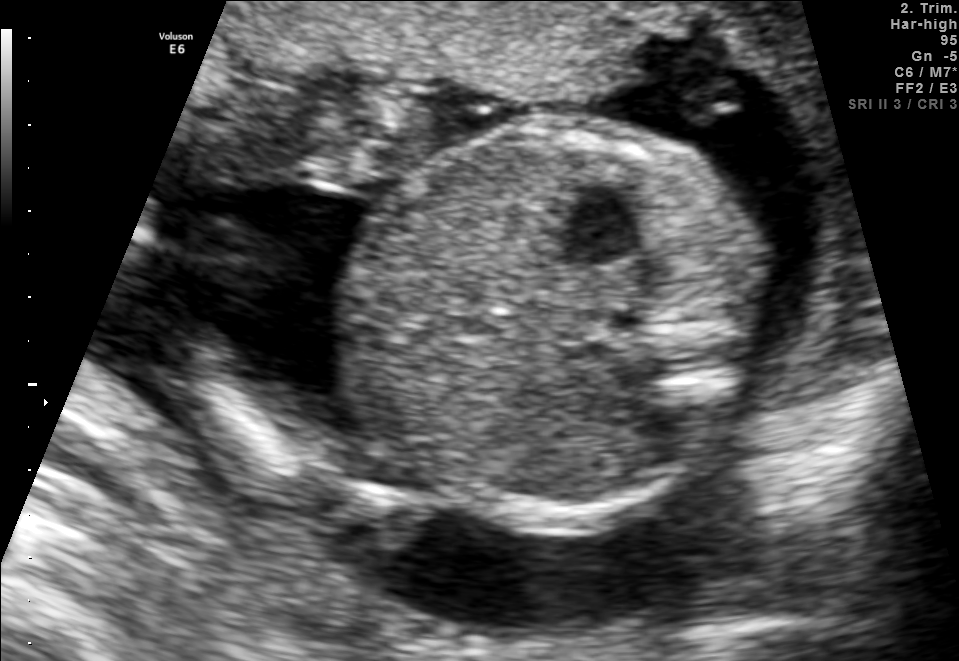
Identify the standard plane in this ultrasound image: fetal abdomen, fetal brain, fetal femur, fetal thorax, maternal cervix, or other. If it's fetal brain and one of the three standard brain planes (trans-thalamic, trans-cerebellum, trans-ventricular), name which.

Fetal abdomen